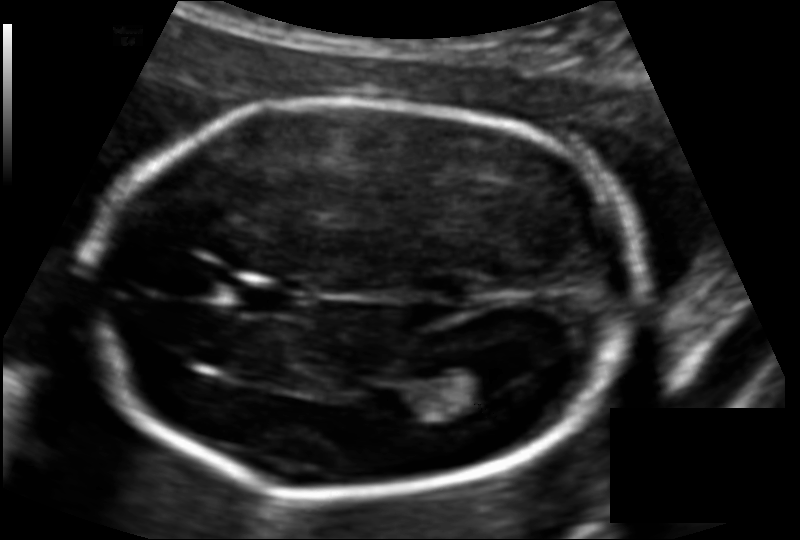
In this fetal head ultrasound, give bounding boxes for the head outline, cavum septum pellucidum (CSP), and lateral ventricle (LV), where visible. Image width: 93.9 mm.

Head: [88,101,630,494]
CSP: [232,277,312,322]
Lateral ventricle: [423,347,516,417]